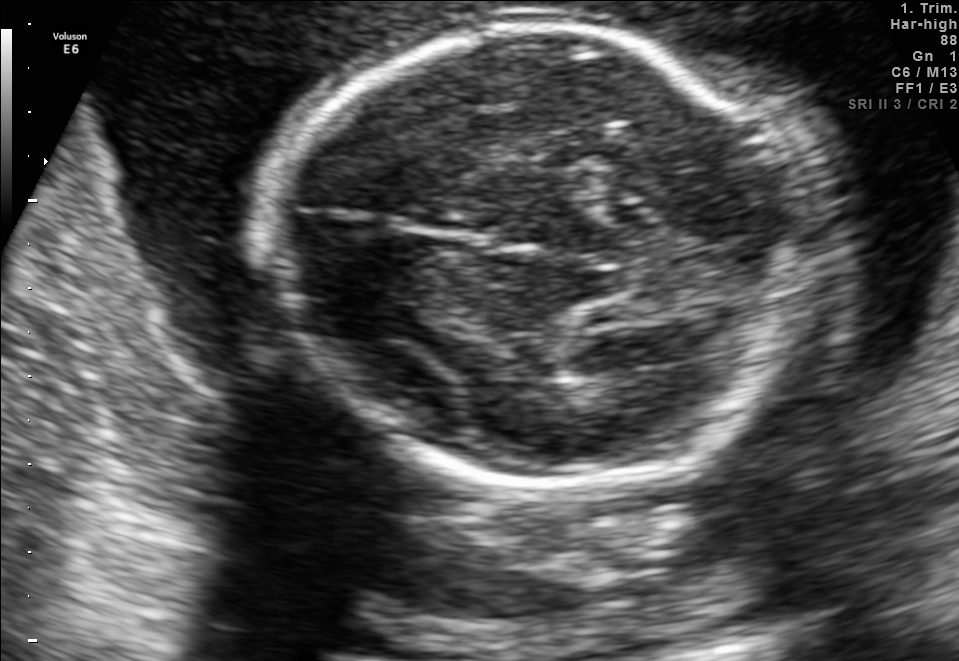
Fetal brain, trans-thalamic plane. Where is the fetal head?

Head bounding box: [260,21,813,494]